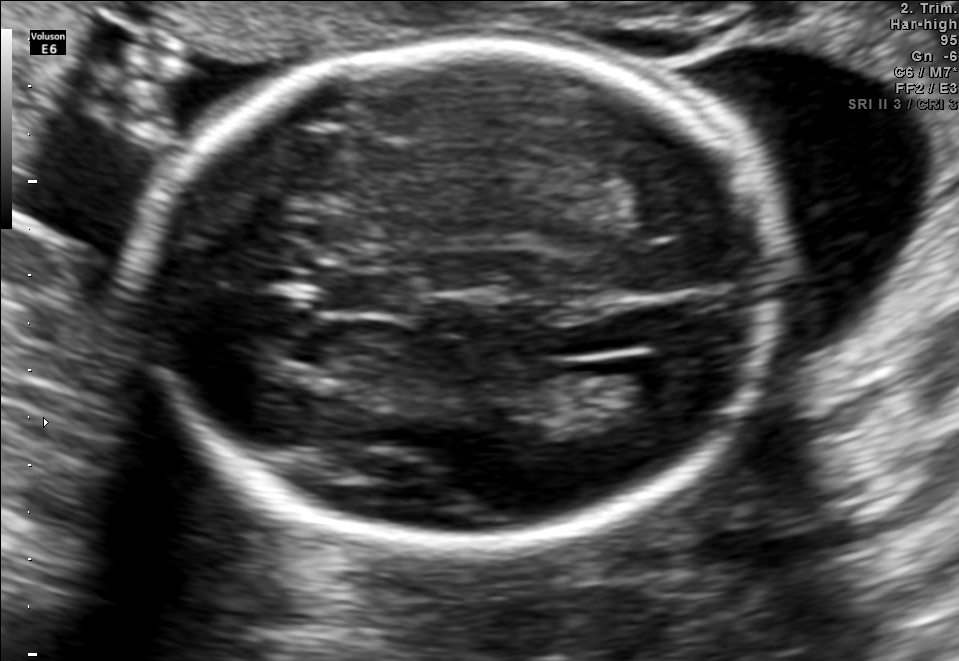
Fetal brain, trans-ventricular plane. Where is the fetal head?

Head bounding box: [127,35,798,562]